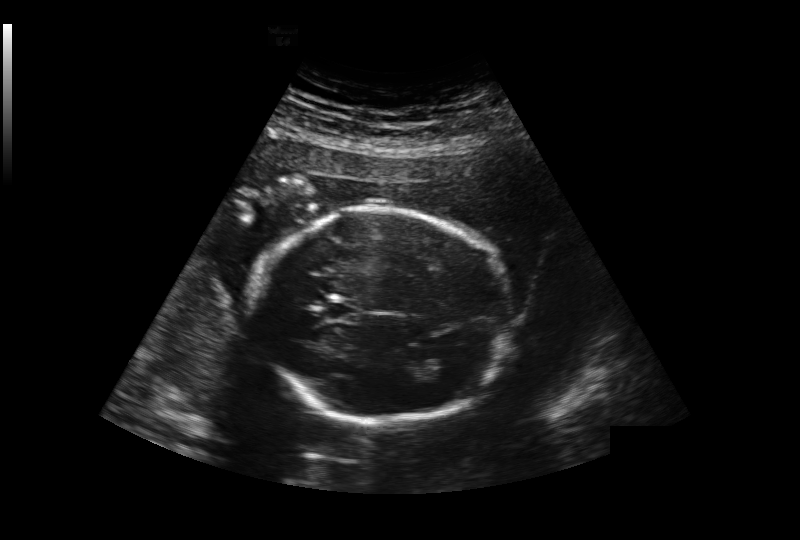
From this fetal ultrasound, estimate the head circumference (image width 191.2 mm).

Head circumference: 186.2 mm.